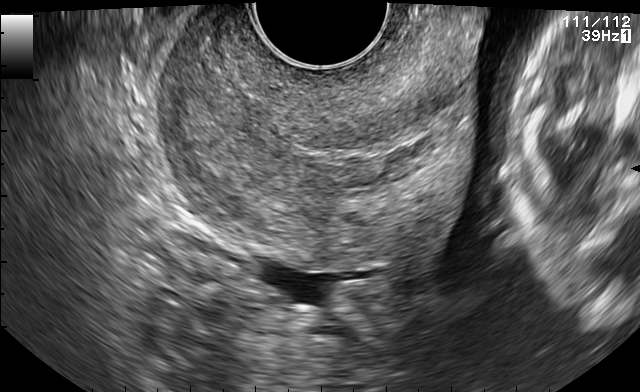
This is a 2D ultrasound frame. Does it show fetal abdomen, fetal brain, fetal femur, fetal thorax, maternal cervix, or other? If it's fetal brain and one of the three standard brain planes (trans-thalamic, trans-cerebellum, trans-ventricular), name which.

Maternal cervix